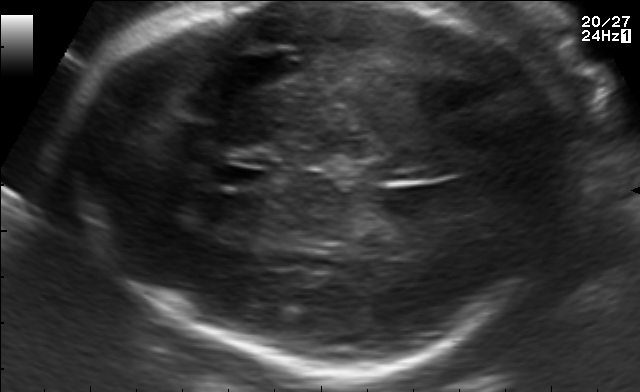
In this fetal brain, trans-thalamic plane, give the bounding box of the cavum septum pellucidum.

[215,164,267,190]